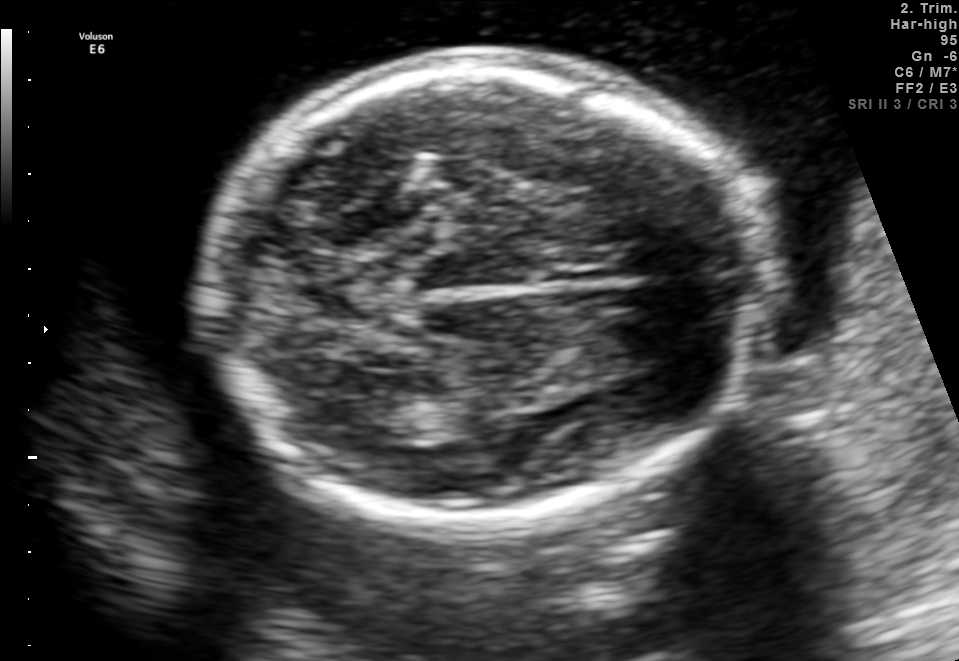
Fetal brain, trans-thalamic plane. Where is the fetal head?

Head bounding box: [207,56,766,517]